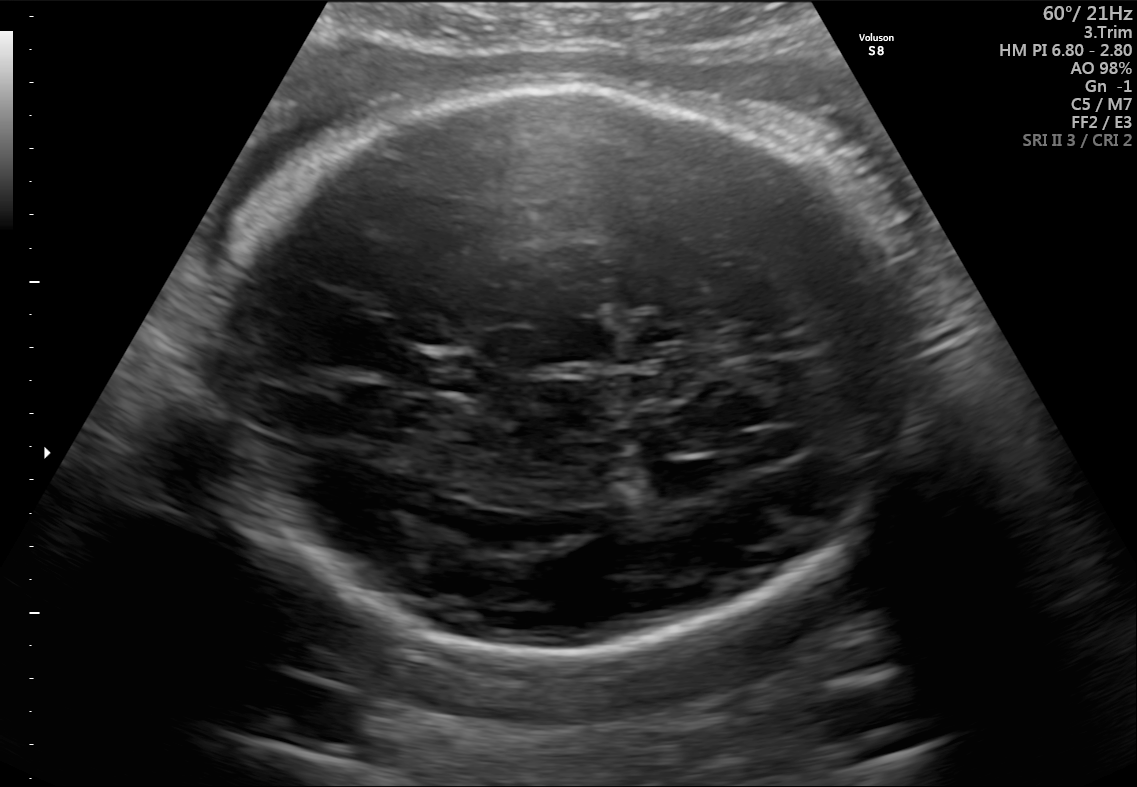
Fetal brain, trans-thalamic plane. Locate the lateral ventricle.

Lateral ventricle: [644,458,720,502]